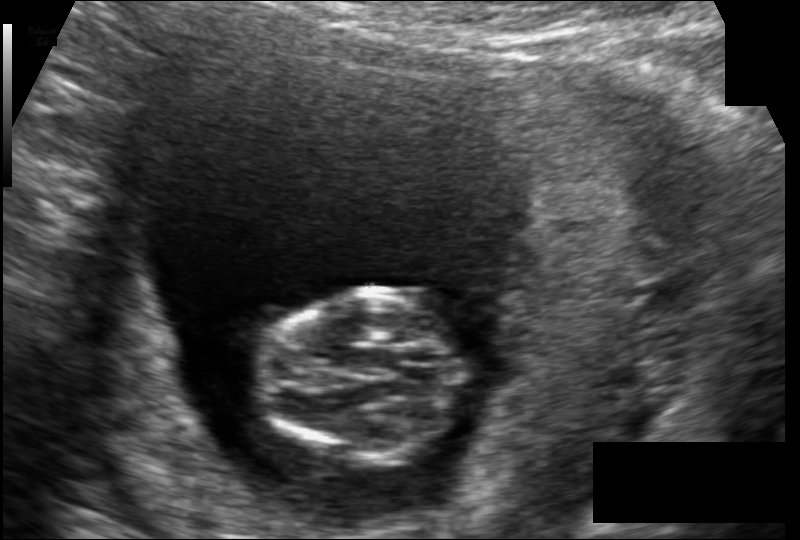
From this fetal ultrasound, estimate the head circumference (image width 93.8 mm).

Head circumference: 74.0 mm.